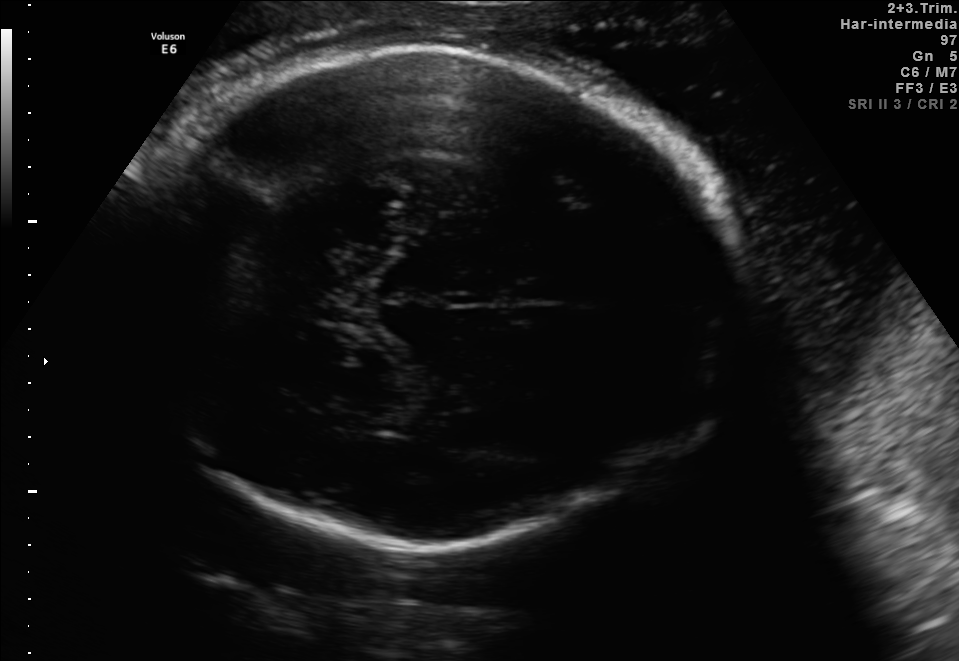
Fetal brain, trans-thalamic plane. Locate the fetal head.

Head: [111,45,742,546]